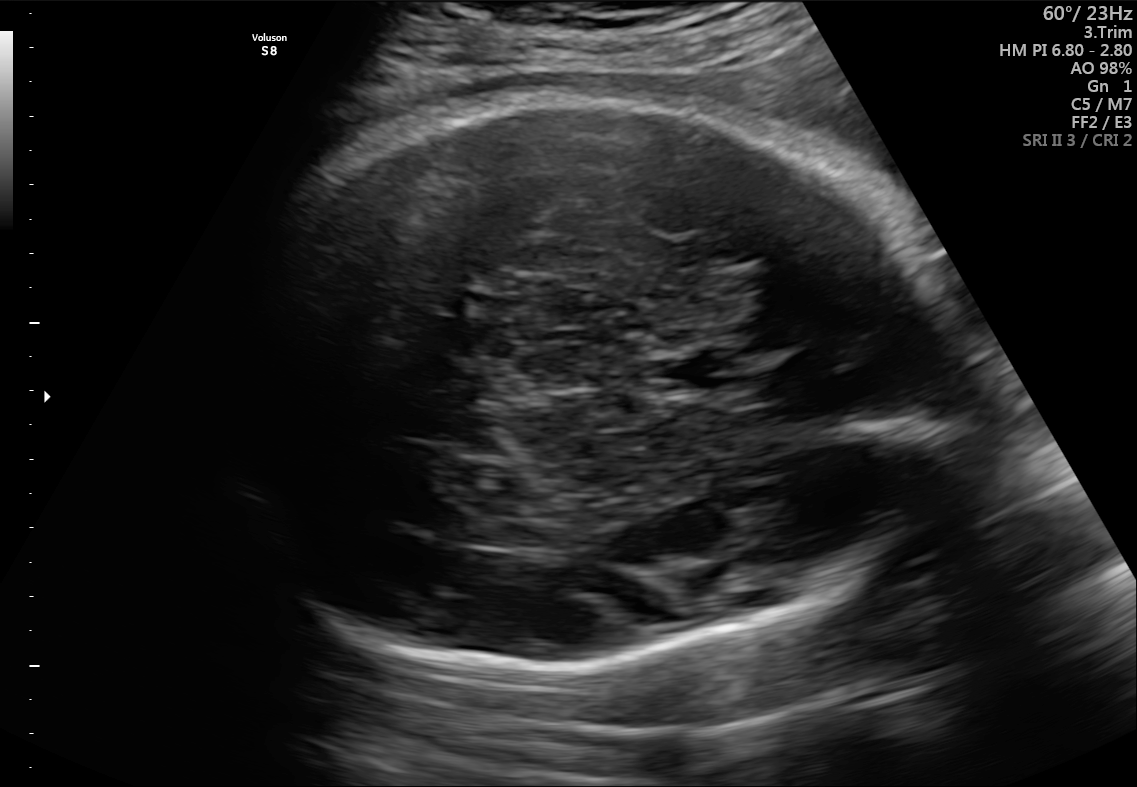
Fetal brain, trans-thalamic plane. Give [x1,y1,x2,y2] bounding boxes for each visible structure among: fetal head, CSP, LV.

Head: [215,95,941,670]
CSP: [651,350,743,396]